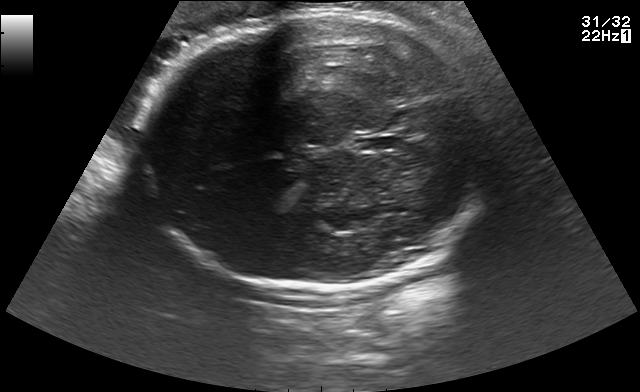
In this fetal brain, trans-thalamic plane, give bounding boxes for the head outline, cavum septum pellucidum (CSP), and lateral ventricle (LV), where visible.

Head: [138,14,495,290]
CSP: [356,135,398,152]